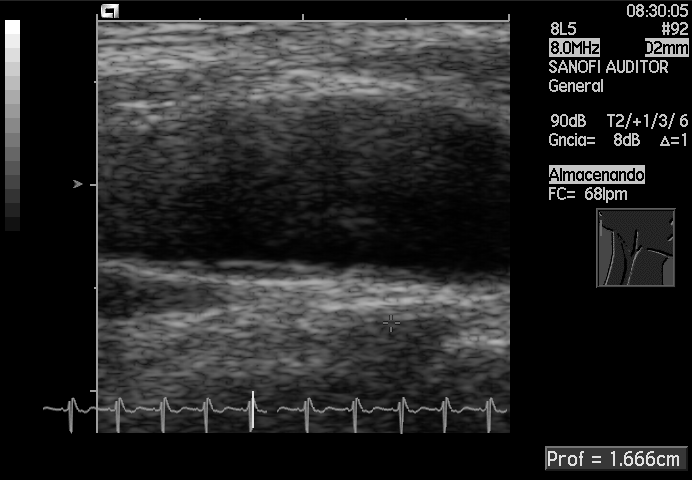
This is a 2D ultrasound frame. Does it show fetal abdomen, fetal brain, fetal femur, fetal thorax, maternal cervix, or other? If it's fetal brain and one of the three standard brain planes (trans-thalamic, trans-cerebellum, trans-ventricular), name which.

Other